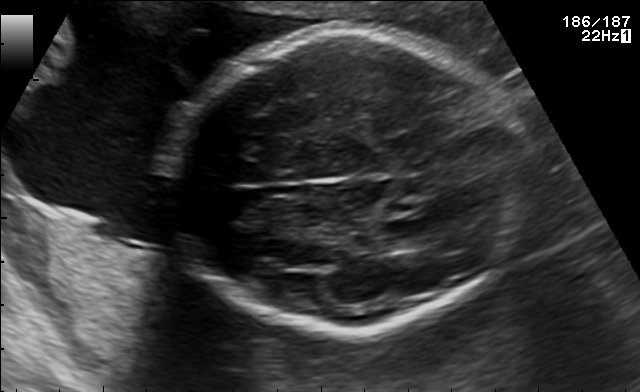
Fetal brain, trans-thalamic plane. Locate the fetal head and, if visible, the cavum septum pellucidum (CSP) and lateral ventricle (LV). Give bounding boxes as [x1,y1,x2,y2].

Head: [166,30,525,331]